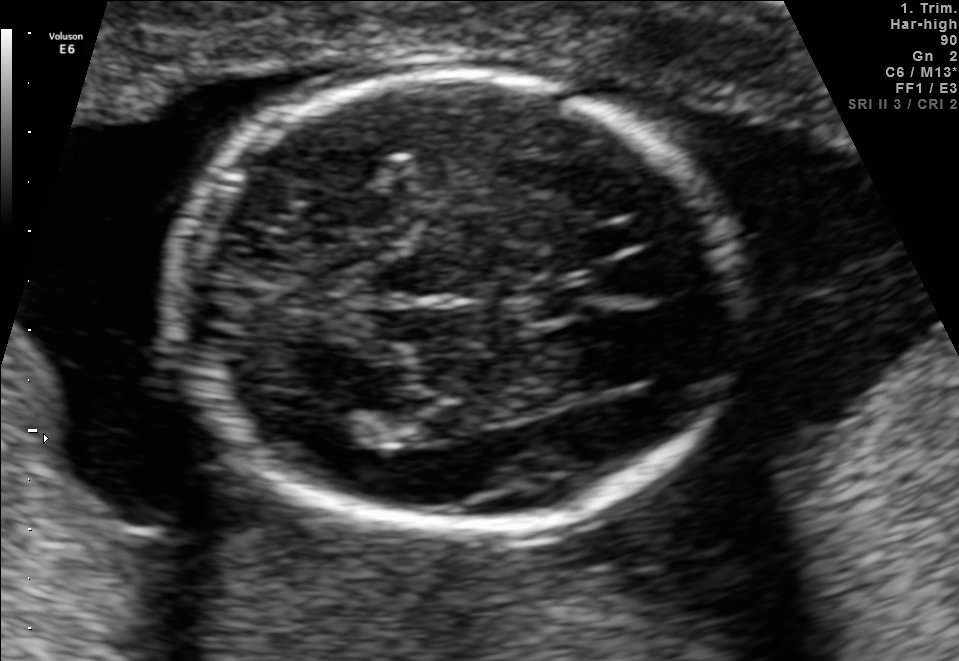
In this fetal brain, trans-thalamic plane, give the bounding box of the cavum septum pellucidum.

[525,275,593,324]